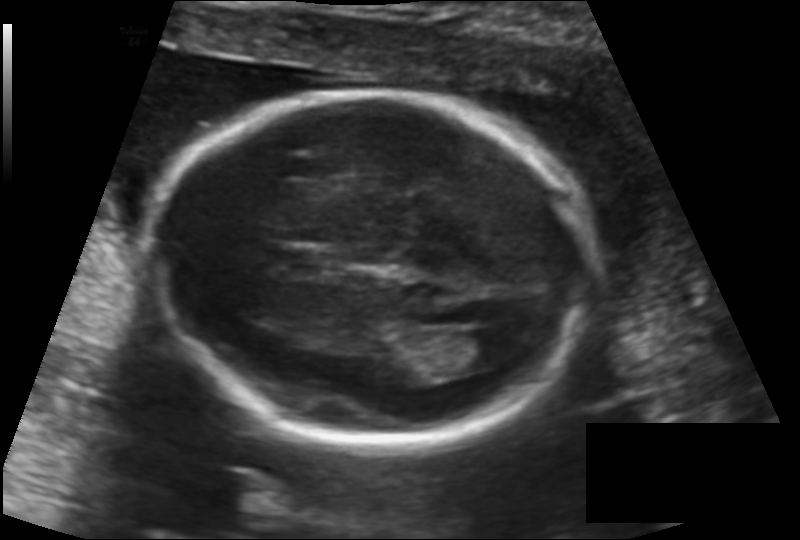
Fetal head ultrasound. Image width: 109.6 mm. Give [x1,y1,x2,y2] bounding boxes for each visible structure among: fetal head, CSP, LV.

Head: [151,92,594,443]
CSP: [278,248,330,276]
Lateral ventricle: [448,325,516,373]